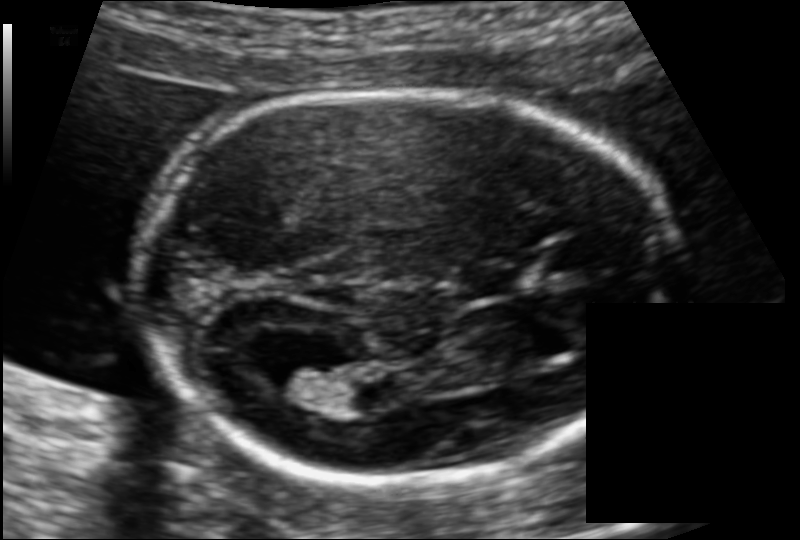
In this fetal head ultrasound, give the bounding box of the cavum septum pellucidum. Image width: 85.1 mm.

[460,260,532,302]